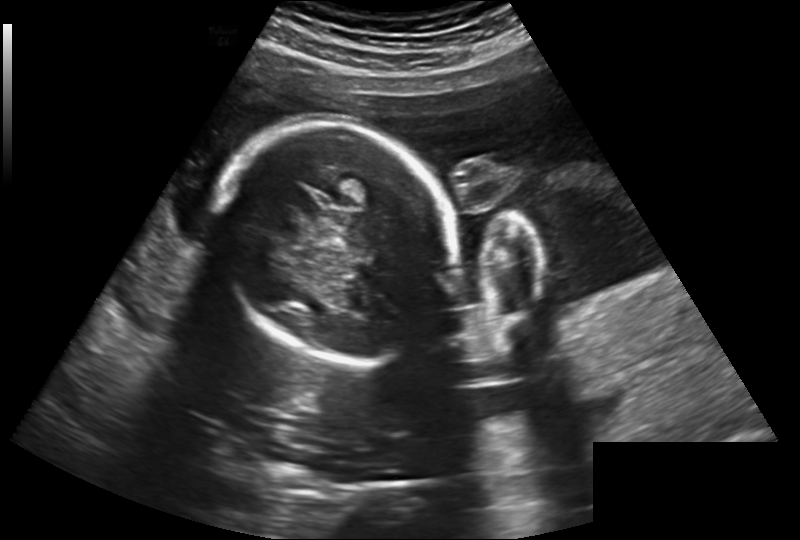
Fetal head ultrasound. Image width: 208.4 mm. Give [x1,y1,x2,y2] bounding boxes for each visible structure among: fetal head, CSP, LV.

Head: [224,121,450,362]